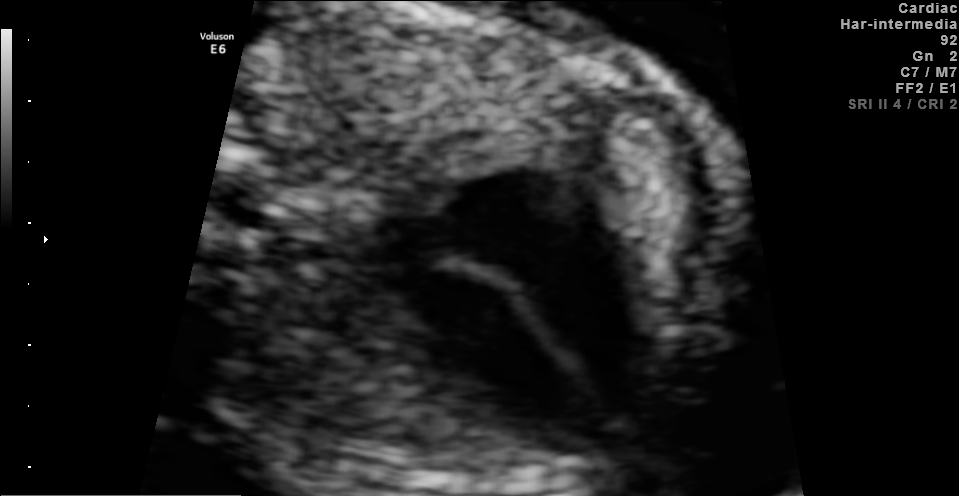
Which standard ultrasound plane is shown: fetal abdomen, fetal brain, fetal femur, fetal thorax, maternal cervix, or other? If it's fetal brain and one of the three standard brain planes (trans-thalamic, trans-cerebellum, trans-ventricular), name which.

Fetal thorax